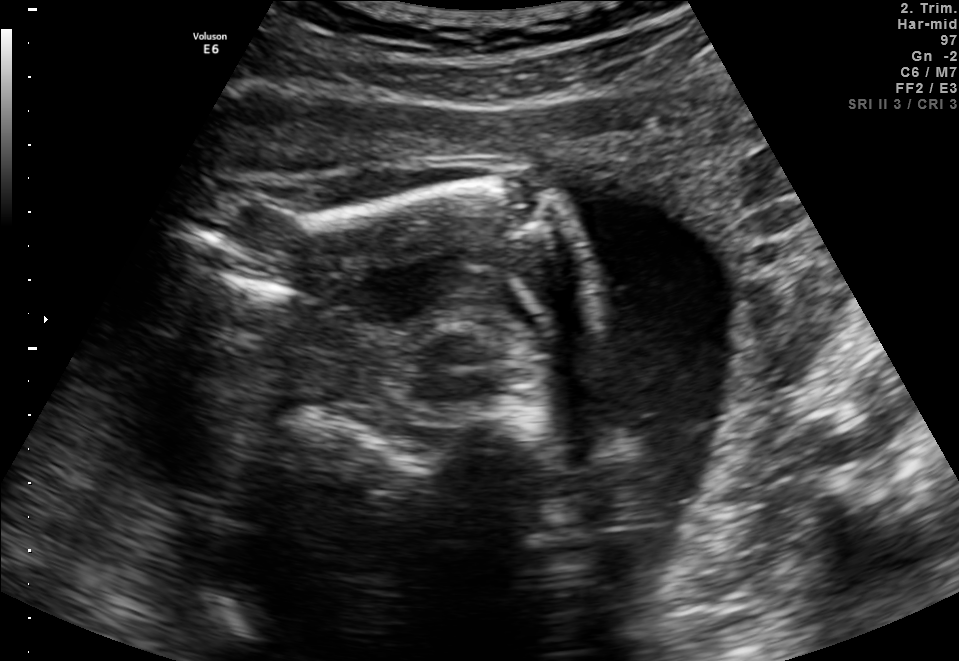
Classify this ultrasound image as one of these — fetal abdomen, fetal brain, fetal femur, fetal thorax, maternal cervix, or other. If it's fetal brain and one of the three standard brain planes (trans-thalamic, trans-cerebellum, trans-ventricular), name which.

Other